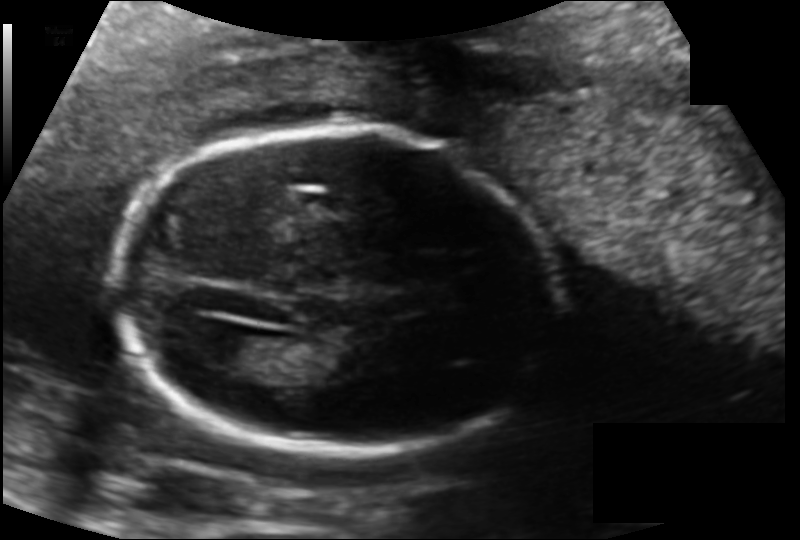
From this fetal ultrasound, estimate the head circumference (image width 107.0 mm).

Head circumference: 167.5 mm.